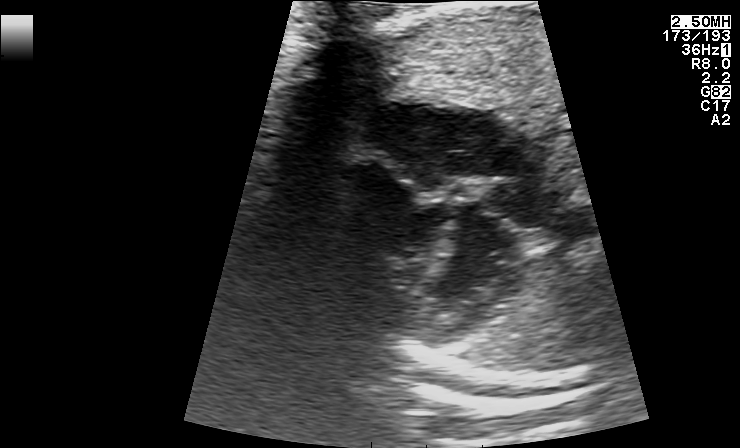
This is a 2D ultrasound frame. Does it show fetal abdomen, fetal brain, fetal femur, fetal thorax, maternal cervix, or other? If it's fetal brain and one of the three standard brain planes (trans-thalamic, trans-cerebellum, trans-ventricular), name which.

Fetal thorax